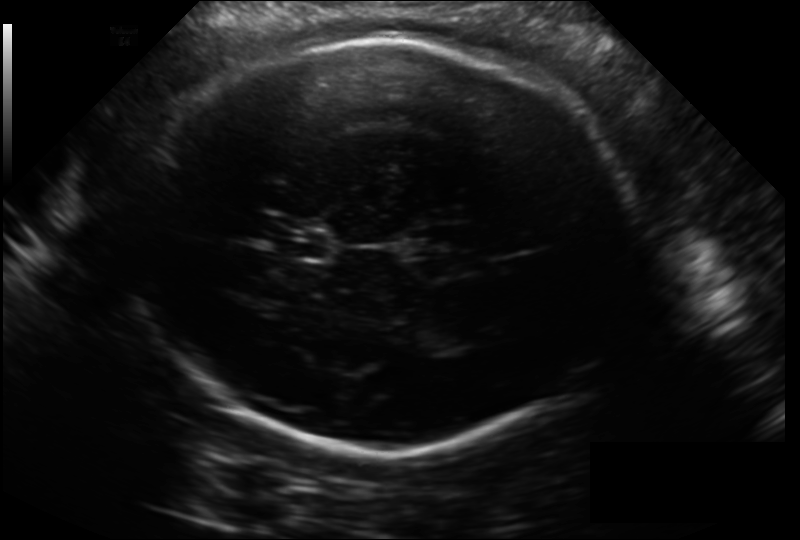
Estimate the fetal head circumference from this 2D ultrasound.

Head circumference: 311.4 mm (image width 168.5 mm).